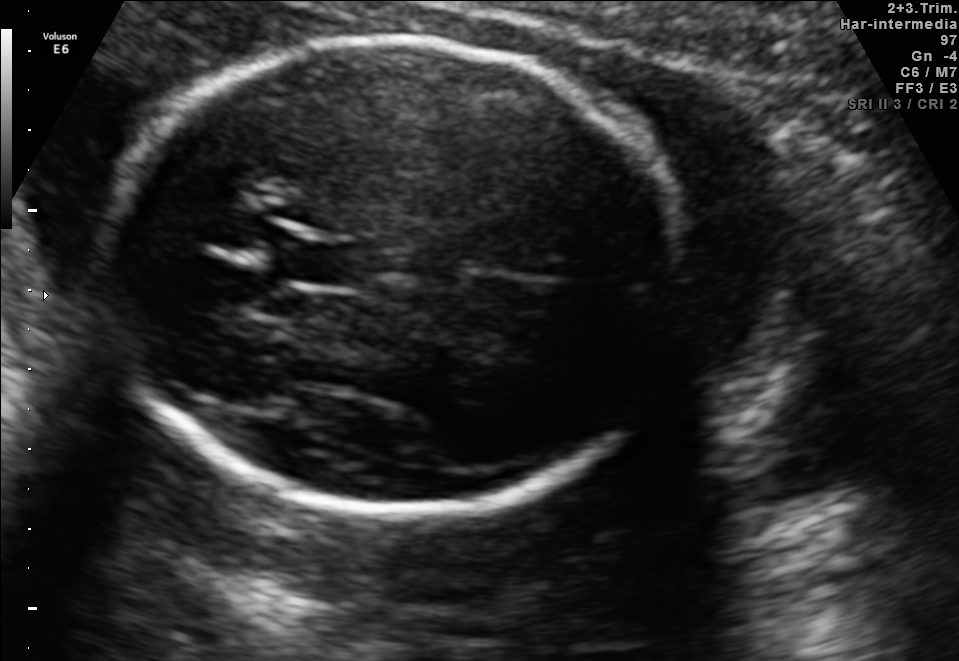
In this fetal brain, trans-thalamic plane, give the bounding box of the cavum septum pellucidum.

[280,239,364,288]